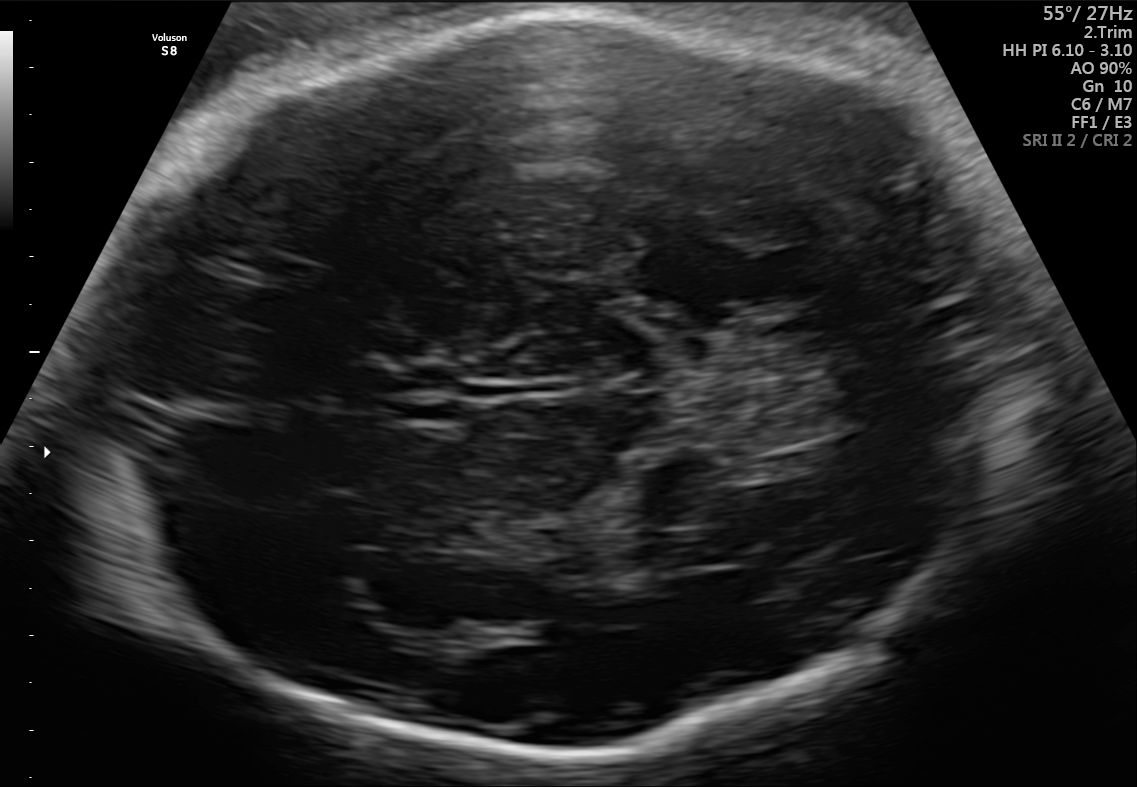
This is a 2D ultrasound frame. Does it show fetal abdomen, fetal brain, fetal femur, fetal thorax, maternal cervix, or other? If it's fetal brain and one of the three standard brain planes (trans-thalamic, trans-cerebellum, trans-ventricular), name which.

Fetal brain (trans-thalamic plane)